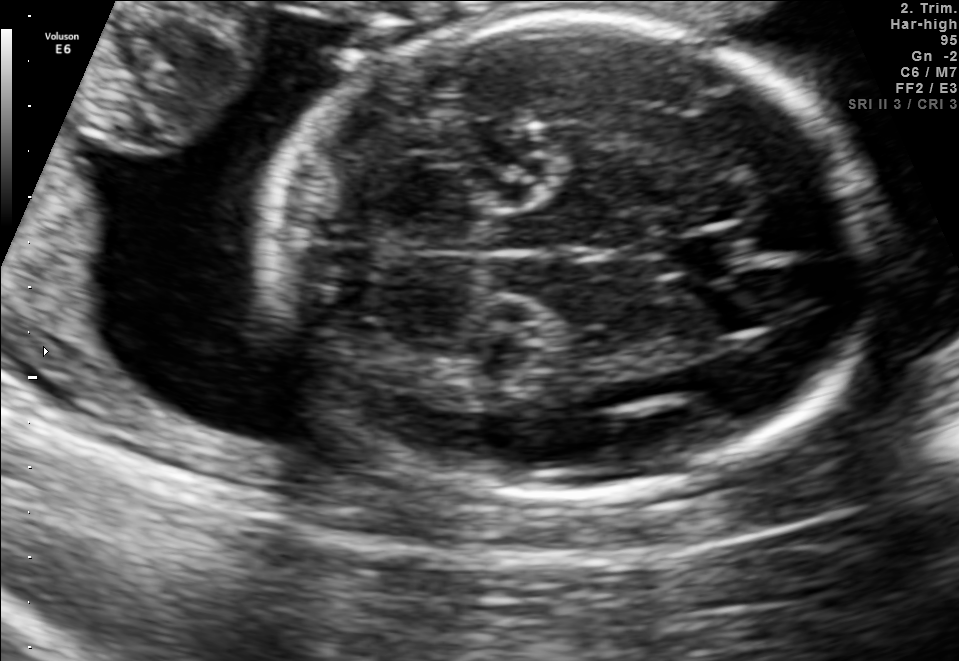
In this fetal brain, trans-cerebellum plane, give bounding boxes for the head outline, cavum septum pellucidum (CSP), and lateral ventricle (LV), where visible.

Head: [264,14,865,495]
CSP: [667,219,754,289]